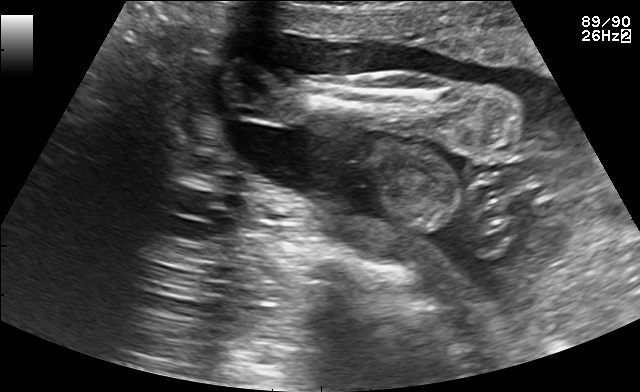
Classify this ultrasound image as one of these — fetal abdomen, fetal brain, fetal femur, fetal thorax, maternal cervix, or other. If it's fetal brain and one of the three standard brain planes (trans-thalamic, trans-cerebellum, trans-ventricular), name which.

Other